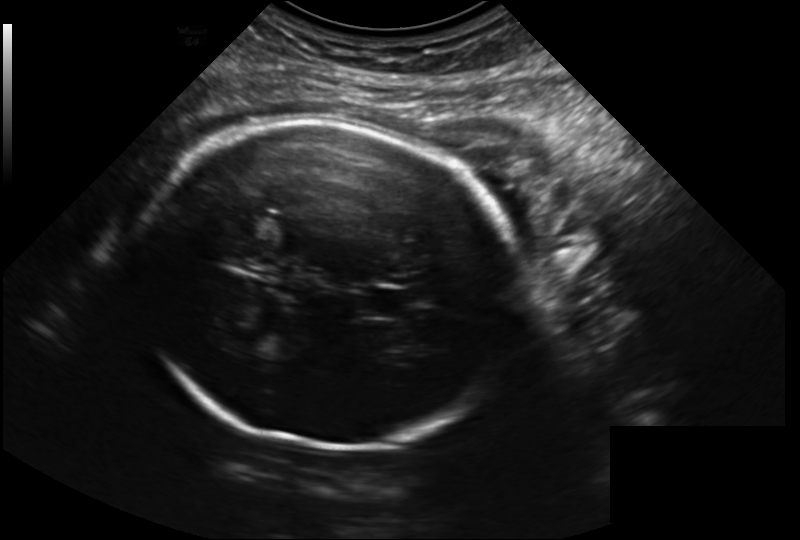
What is the fetal head circumference? Image width is 178.0 mm.

254.6 mm